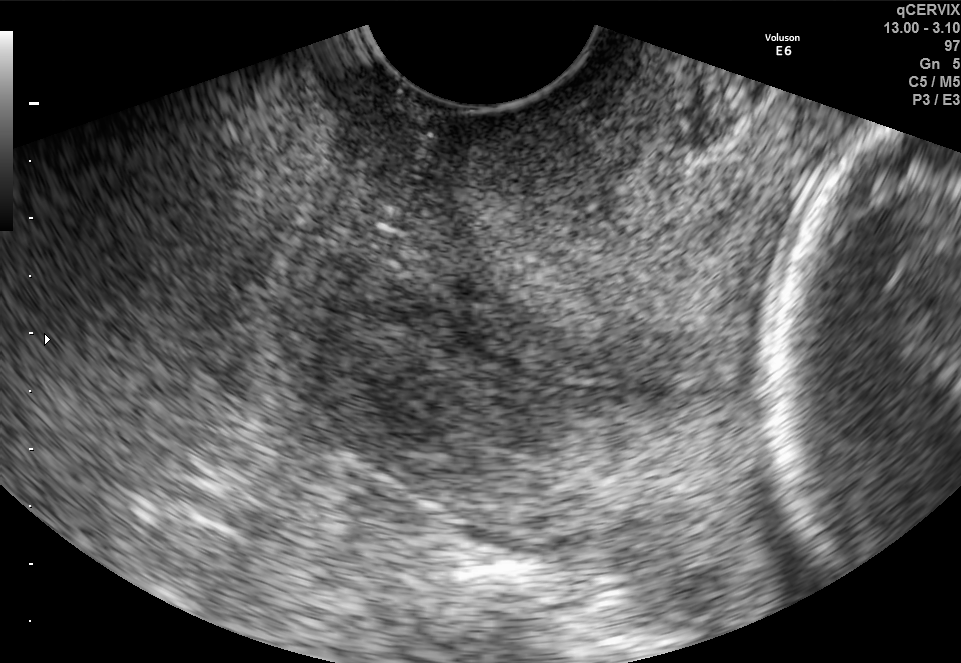
Classify this ultrasound image as one of these — fetal abdomen, fetal brain, fetal femur, fetal thorax, maternal cervix, or other. If it's fetal brain and one of the three standard brain planes (trans-thalamic, trans-cerebellum, trans-ventricular), name which.

Maternal cervix